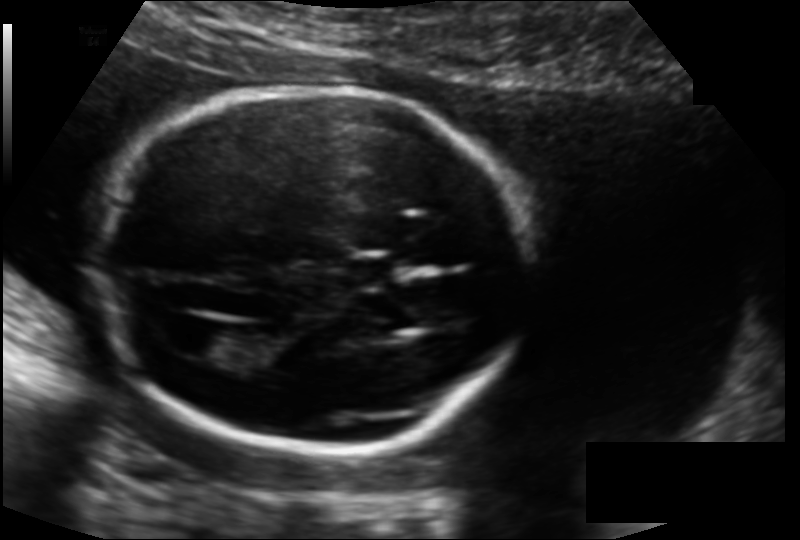
Fetal head ultrasound. Image width: 107.7 mm. Locate the lateral ventricle.

Lateral ventricle: [170,318,235,364]